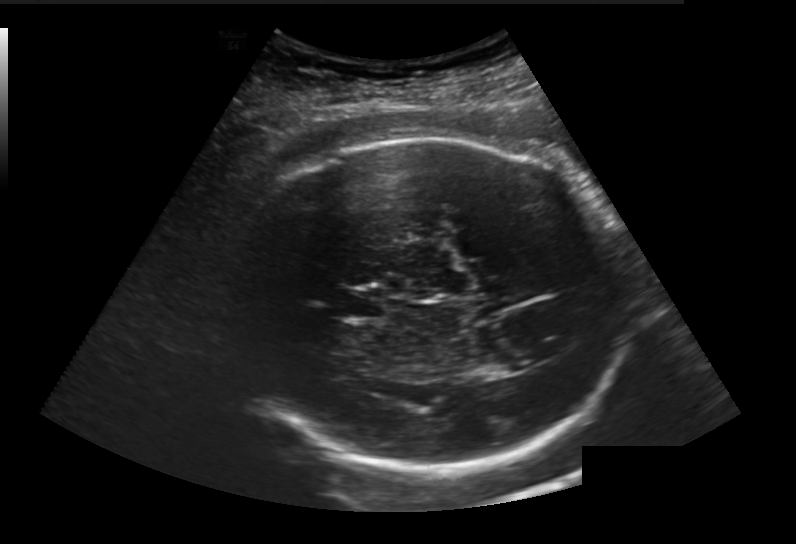
In this fetal head ultrasound, give the bounding box of the fetal head. Image width: 187.6 mm.

[231,137,630,472]